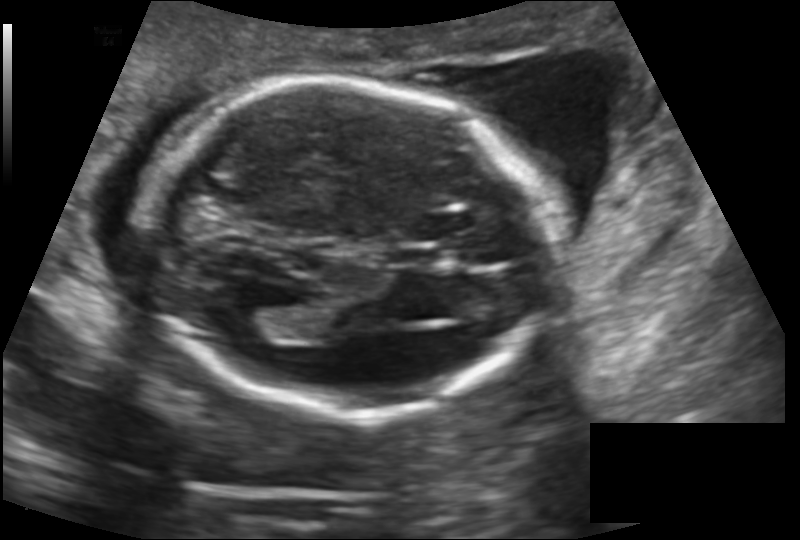
Fetal head ultrasound. Image width: 116.4 mm. Locate the cavum septum pellucidum.

CSP: [389,247,442,268]